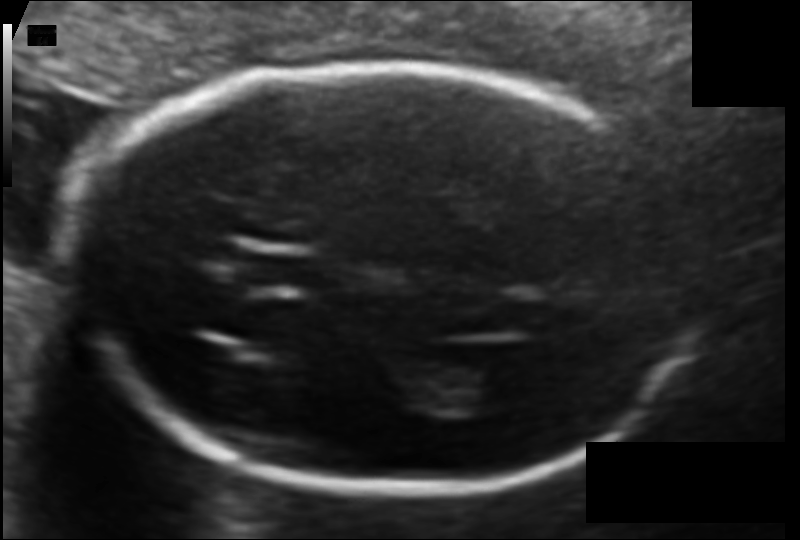
Fetal head ultrasound. Image width: 82.7 mm. Locate the fetal head and, if visible, the cavum septum pellucidum (CSP) and lateral ventricle (LV). Give bounding boxes as [x1,y1,x2,y2].

Head: [83,63,705,490]
CSP: [238,247,317,294]
Lateral ventricle: [433,349,527,415]